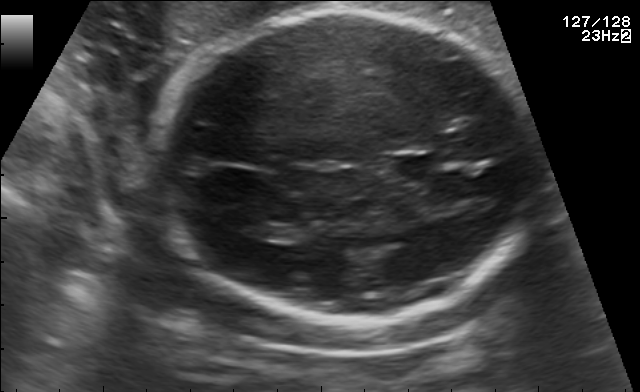
Fetal brain, trans-thalamic plane. Where is the lateral ventricle?

Lateral ventricle bounding box: [236,217,282,242]